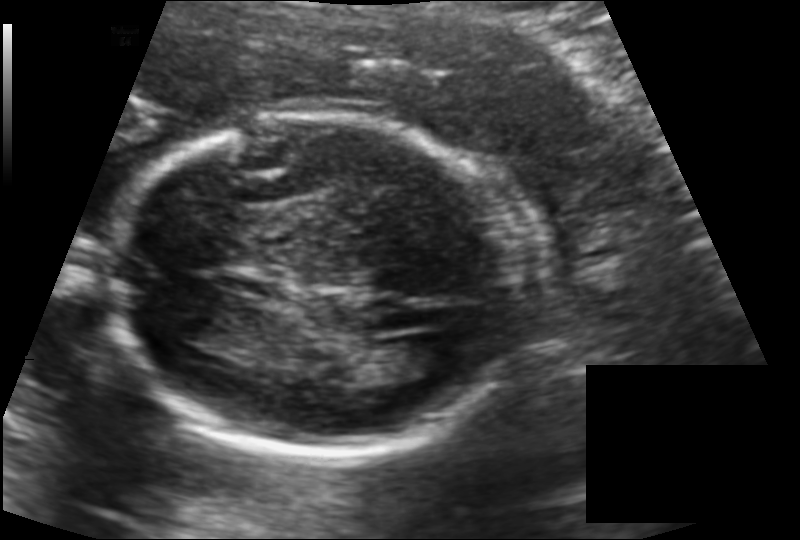
In this fetal head ultrasound, give the bounding box of the fetal head. Image width: 113.5 mm.

[111,115,522,459]